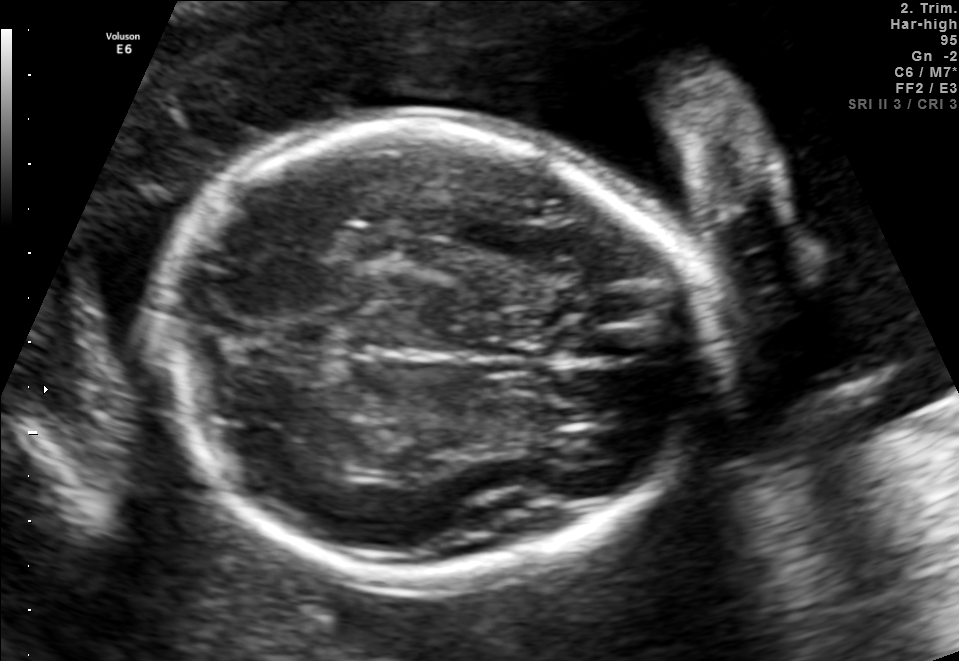
Fetal brain, trans-thalamic plane. Give [x1,y1,x2,y2] bounding boxes for each visible structure among: fetal head, CSP, LV.

Head: [165,120,714,587]